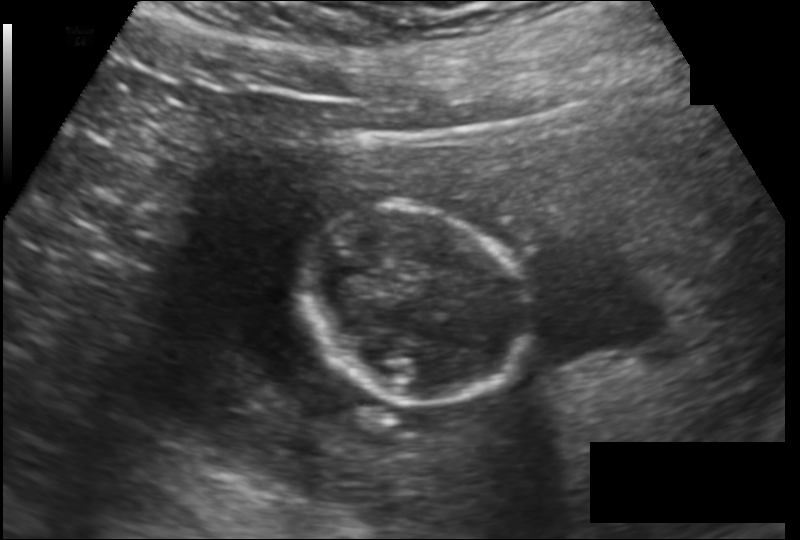
Fetal head ultrasound. Image width: 119.2 mm. Locate the fetal head.

Head: [299,203,527,405]